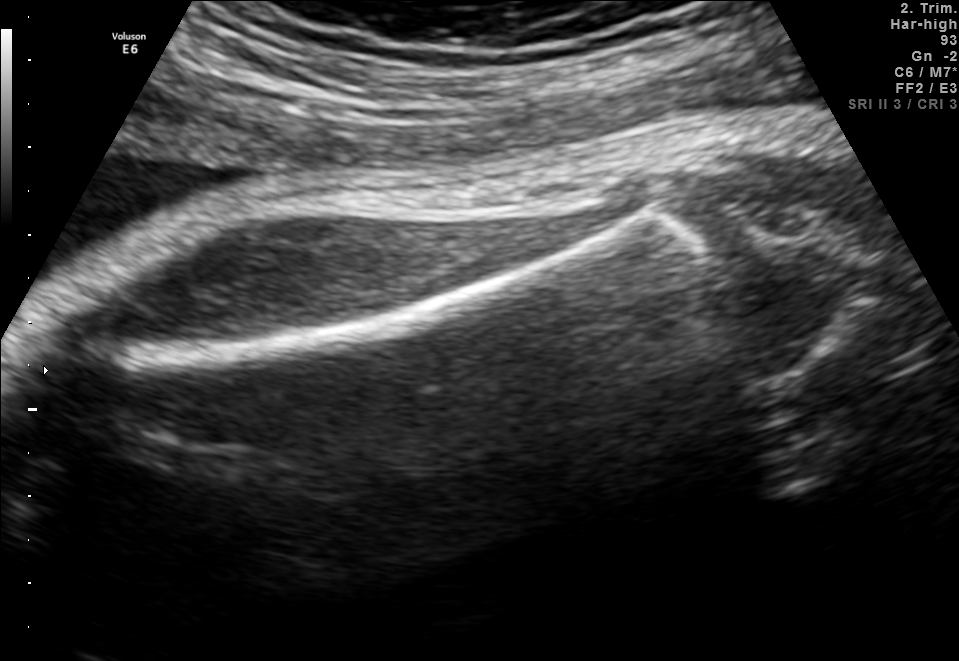
Classify this ultrasound image as one of these — fetal abdomen, fetal brain, fetal femur, fetal thorax, maternal cervix, or other. If it's fetal brain and one of the three standard brain planes (trans-thalamic, trans-cerebellum, trans-ventricular), name which.

Fetal femur